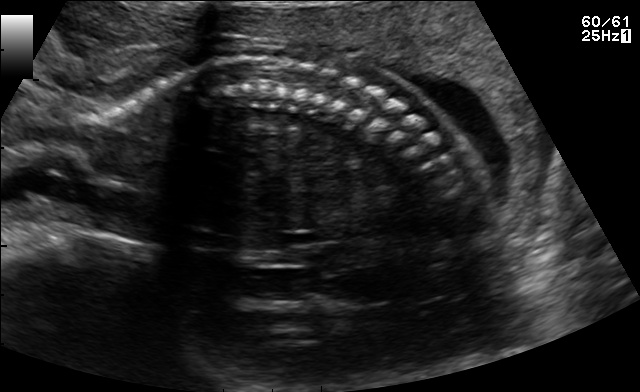
Identify the standard plane in this ultrasound image: fetal abdomen, fetal brain, fetal femur, fetal thorax, maternal cervix, or other. If it's fetal brain and one of the three standard brain planes (trans-thalamic, trans-cerebellum, trans-ventricular), name which.

Other